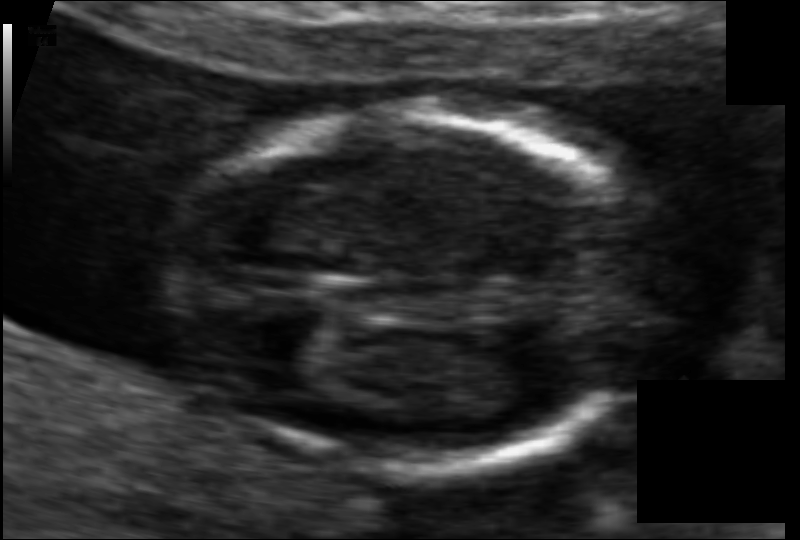
In this fetal head ultrasound, give the bounding box of the fetal head. Image width: 51.8 mm.

[159,111,651,471]